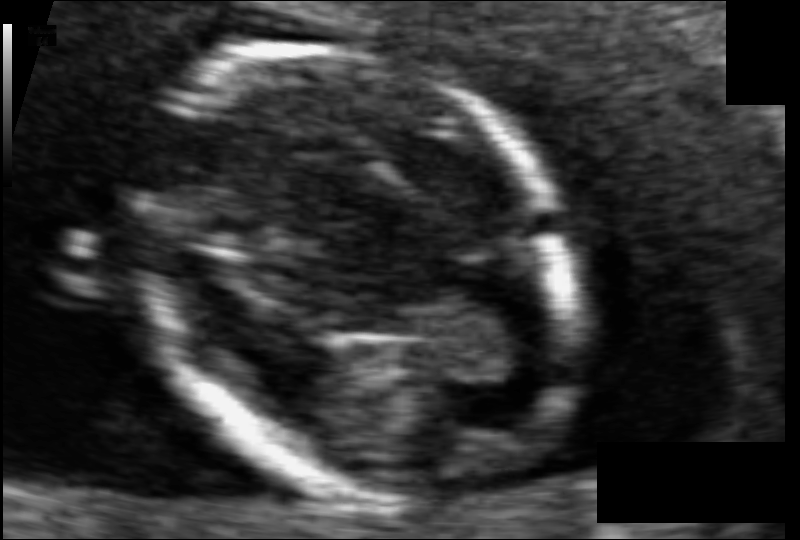
Measure the fetal head circumference shown in this ultrasound image. Image width: 48.9 mm.

Head circumference: 88.2 mm.